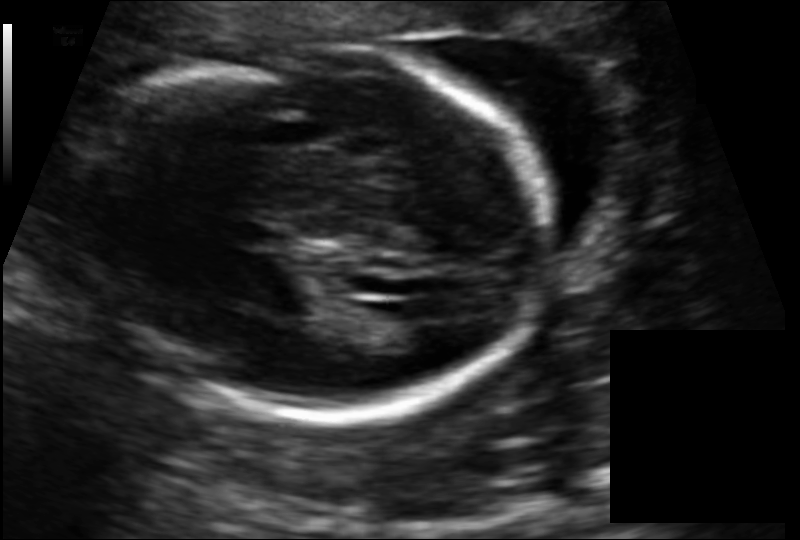
In this fetal head ultrasound, give the bounding box of the fetal head. Image width: 108.7 mm.

[96,47,551,418]